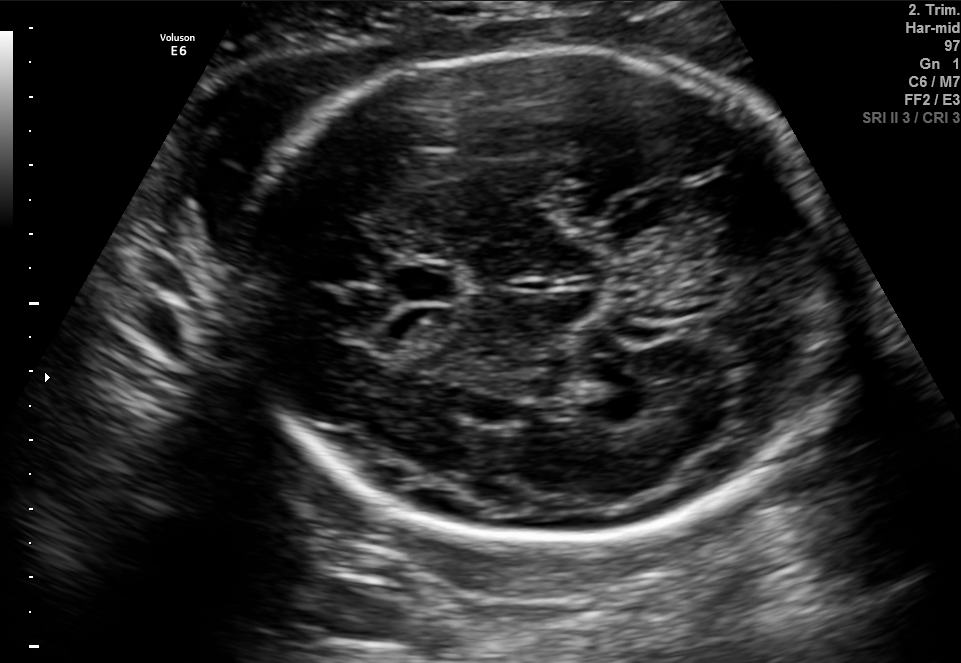
Fetal brain, trans-thalamic plane. Locate the cavum septum pellucidum.

CSP: [395,266,458,300]